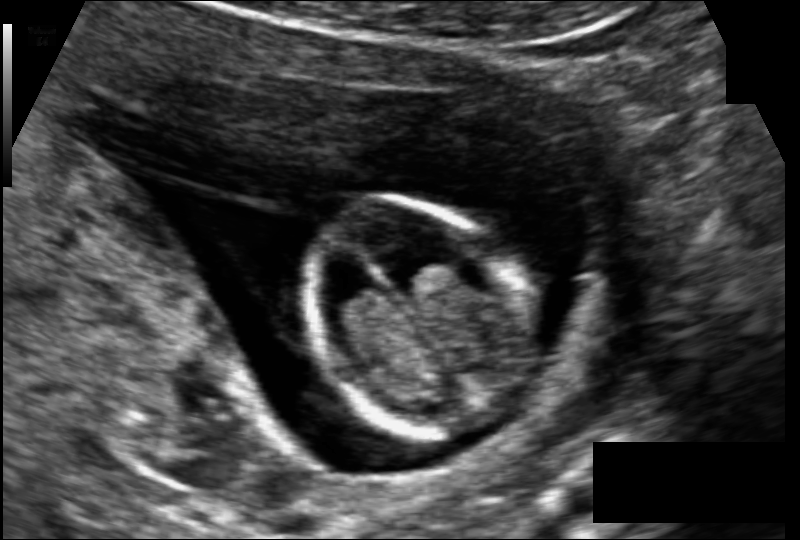
Measure the fetal head circumference shown in this ultrasound image. Image width: 81.3 mm.

Head circumference: 76.6 mm.